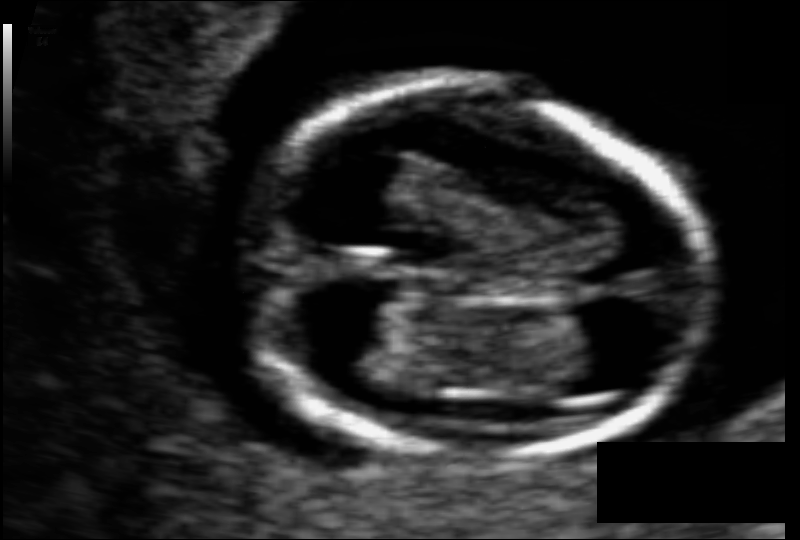
Estimate the fetal head circumference from this 2D ultrasound.

Head circumference: 84.4 mm (image width 50.4 mm).